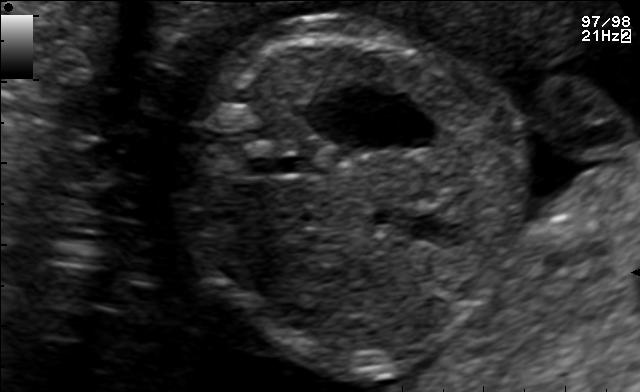
Identify the standard plane in this ultrasound image: fetal abdomen, fetal brain, fetal femur, fetal thorax, maternal cervix, or other. If it's fetal brain and one of the three standard brain planes (trans-thalamic, trans-cerebellum, trans-ventricular), name which.

Fetal abdomen